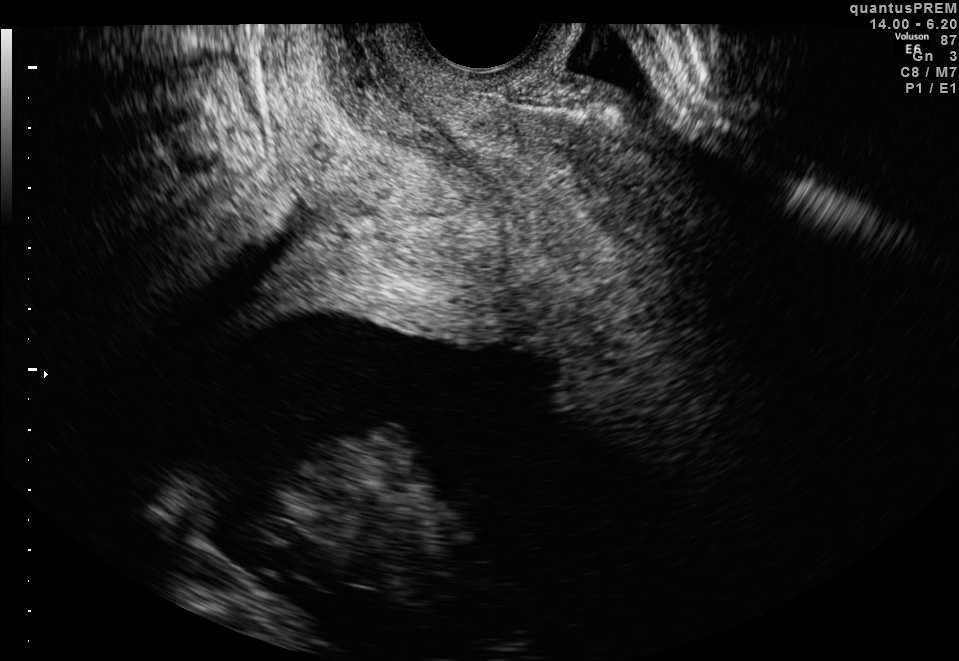
Classify this ultrasound image as one of these — fetal abdomen, fetal brain, fetal femur, fetal thorax, maternal cervix, or other. If it's fetal brain and one of the three standard brain planes (trans-thalamic, trans-cerebellum, trans-ventricular), name which.

Maternal cervix